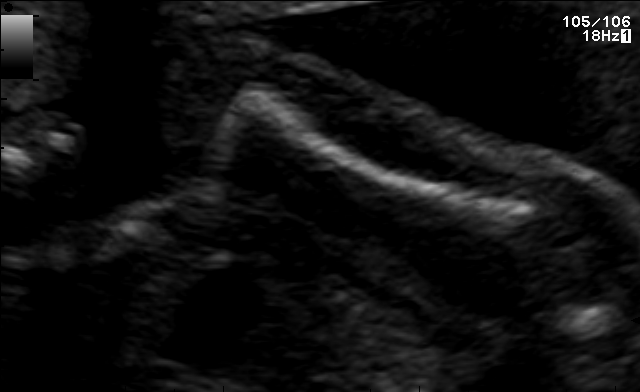
Identify the standard plane in this ultrasound image: fetal abdomen, fetal brain, fetal femur, fetal thorax, maternal cervix, or other. If it's fetal brain and one of the three standard brain planes (trans-thalamic, trans-cerebellum, trans-ventricular), name which.

Fetal femur